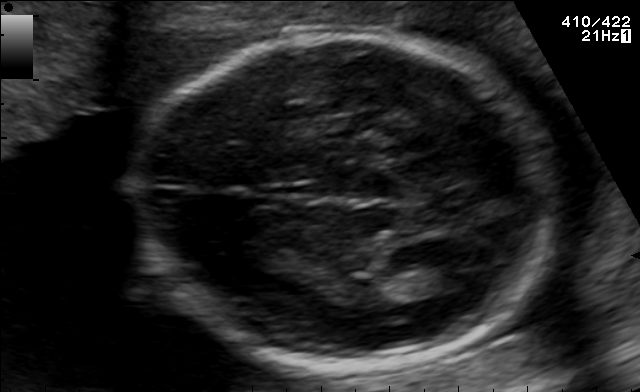
In this fetal brain, trans-thalamic plane, give the bounding box of the fetal head.

[130,34,559,366]